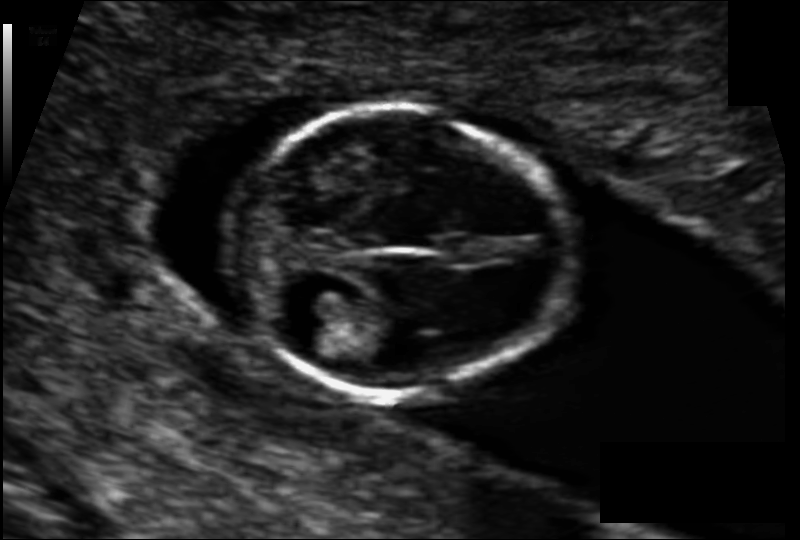
What is the fetal head circumference? Image width is 63.0 mm.

78.5 mm